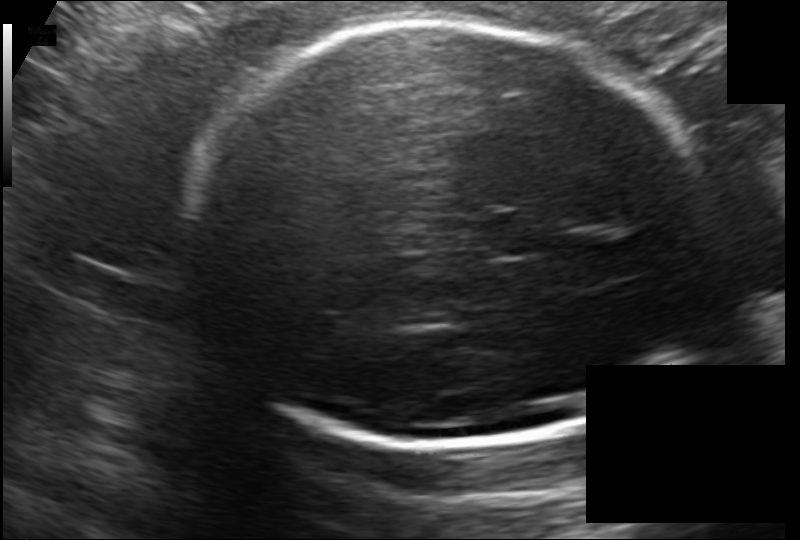
Estimate the fetal head circumference from this 2D ultrasound. Image width: 137.9 mm.

Head circumference: 265.5 mm.